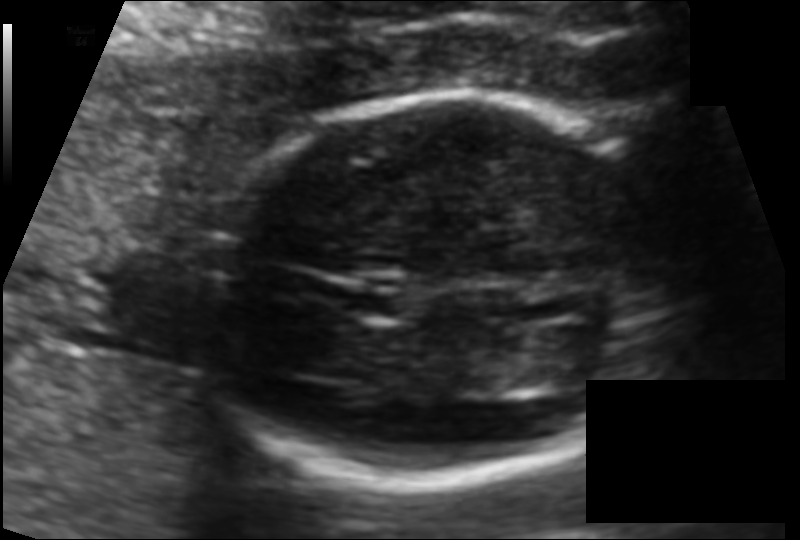
In this fetal head ultrasound, give the bounding box of the fetal head. Image width: 80.0 mm.

[191,95,687,486]